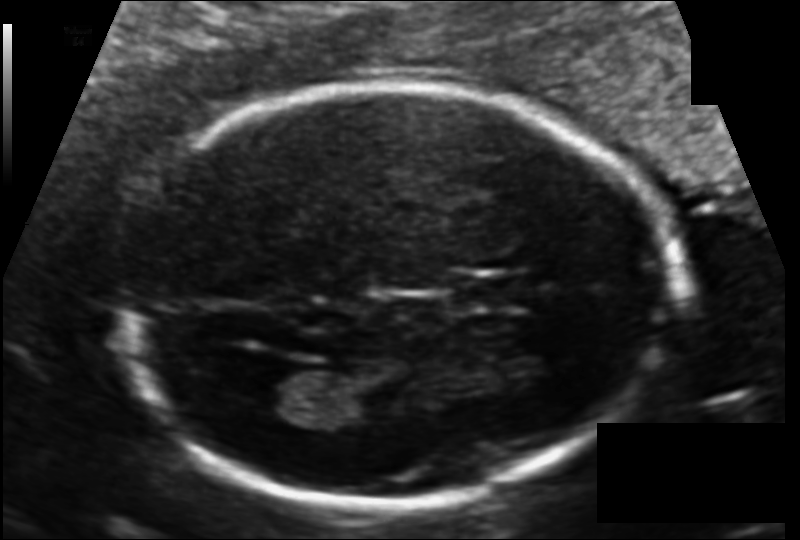
Estimate the fetal head circumference from this 2D ultrasound. Image width: 90.0 mm.

Head circumference: 176.3 mm.